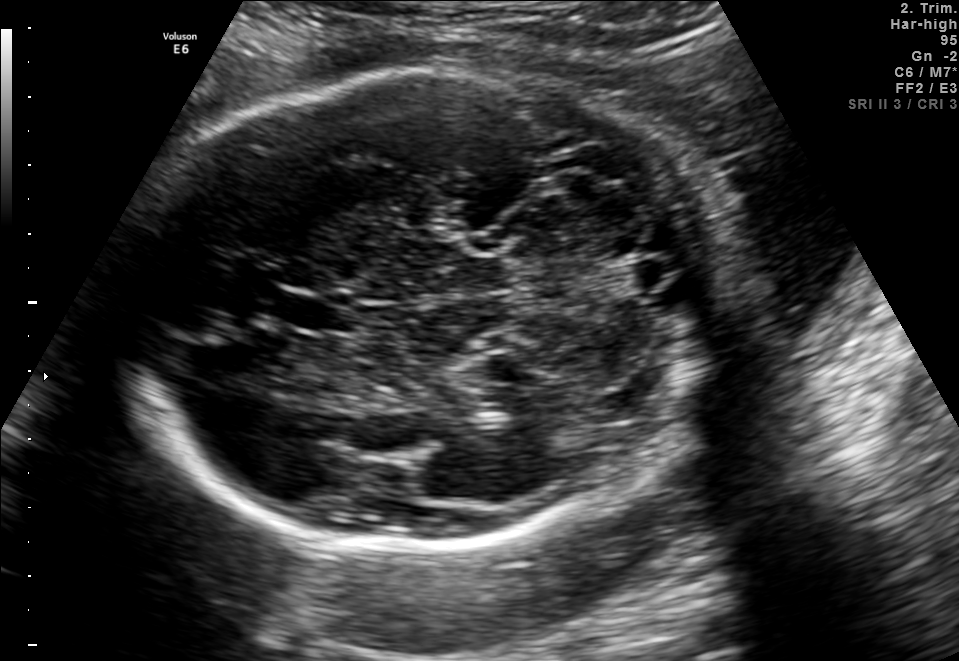
Fetal brain, trans-cerebellum plane. Locate the fetal head and, if visible, the cavum septum pellucidum (CSP) and lateral ventricle (LV). Give bounding boxes as [x1,y1,x2,y2].

Head: [123,71,720,554]
CSP: [269,283,353,342]